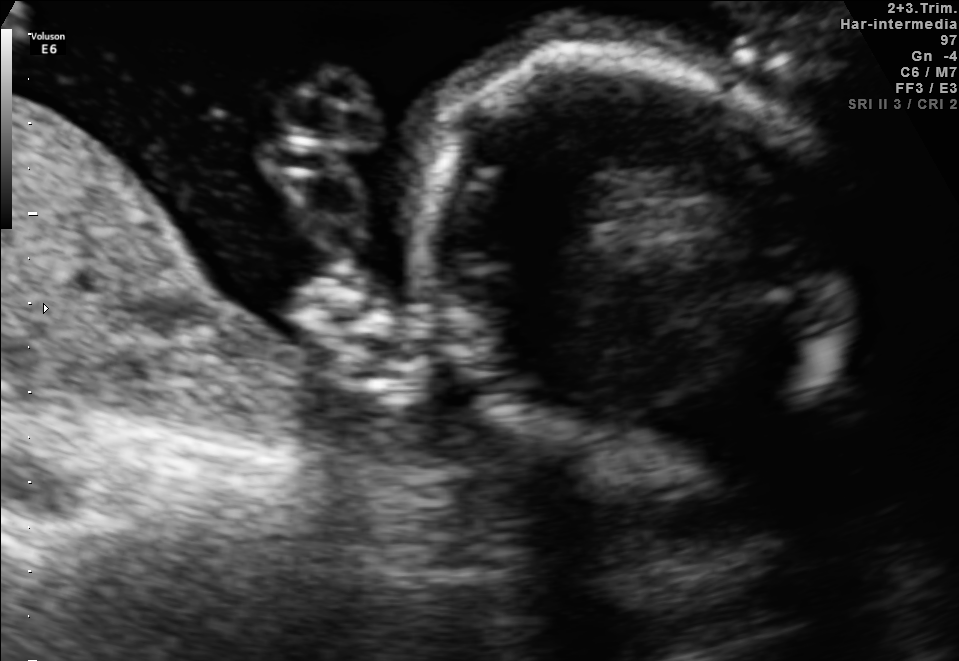
Which standard ultrasound plane is shown: fetal abdomen, fetal brain, fetal femur, fetal thorax, maternal cervix, or other? If it's fetal brain and one of the three standard brain planes (trans-thalamic, trans-cerebellum, trans-ventricular), name which.

Fetal brain